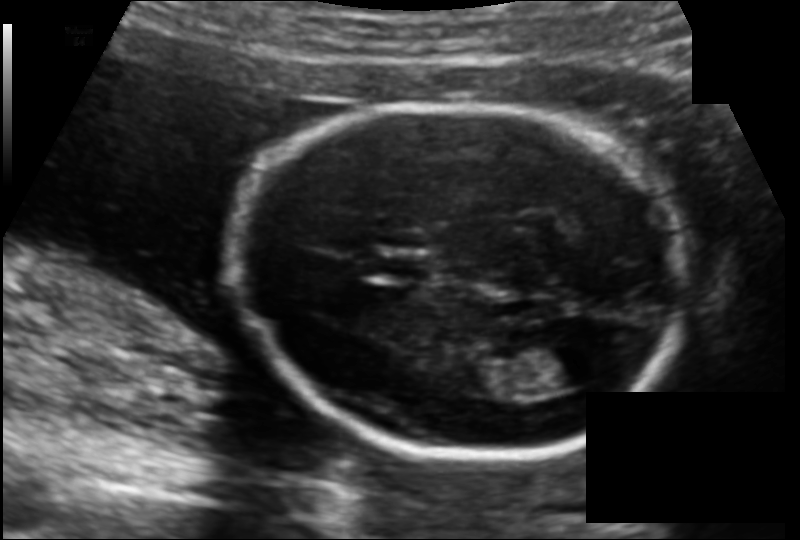
In this fetal head ultrasound, give the bounding box of the fetal head. Image width: 100.4 mm.

[236,103,684,455]